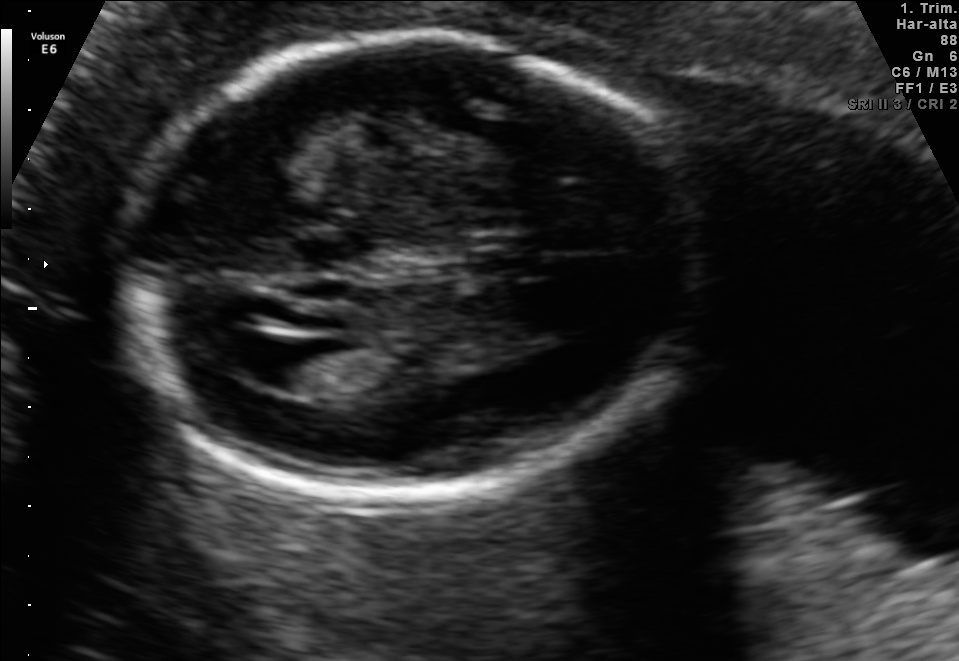
In this fetal brain, trans-ventricular plane, give bounding boxes for the head outline, cavum septum pellucidum (CSP), and lateral ventricle (LV), where visible.

Head: [104,29,725,514]
CSP: [474,246,547,280]
Lateral ventricle: [228,327,322,393]